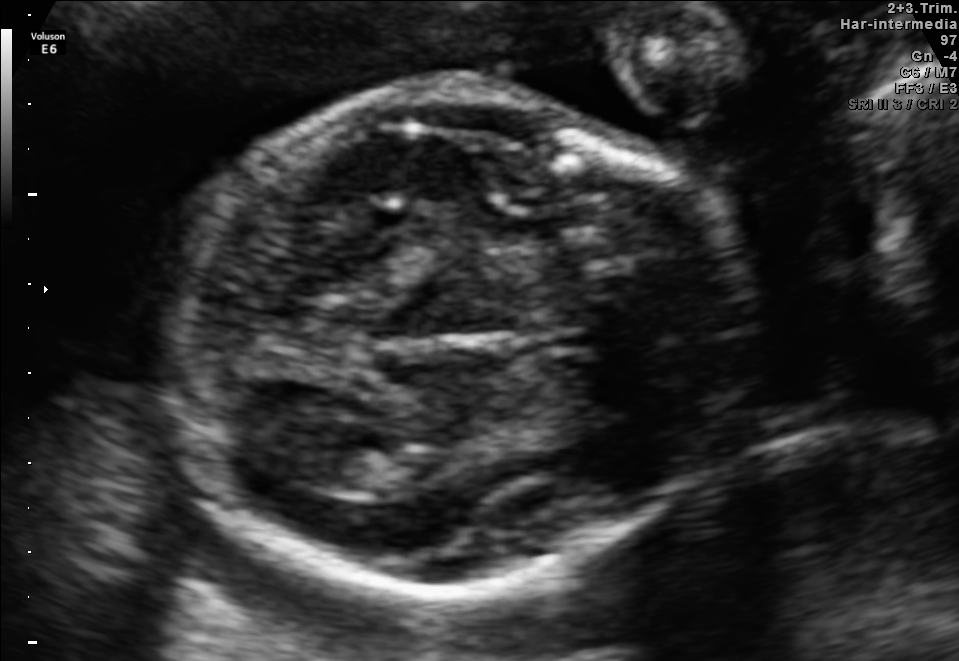
Identify the standard plane in this ultrasound image: fetal abdomen, fetal brain, fetal femur, fetal thorax, maternal cervix, or other. If it's fetal brain and one of the three standard brain planes (trans-thalamic, trans-cerebellum, trans-ventricular), name which.

Fetal brain (trans-thalamic plane)